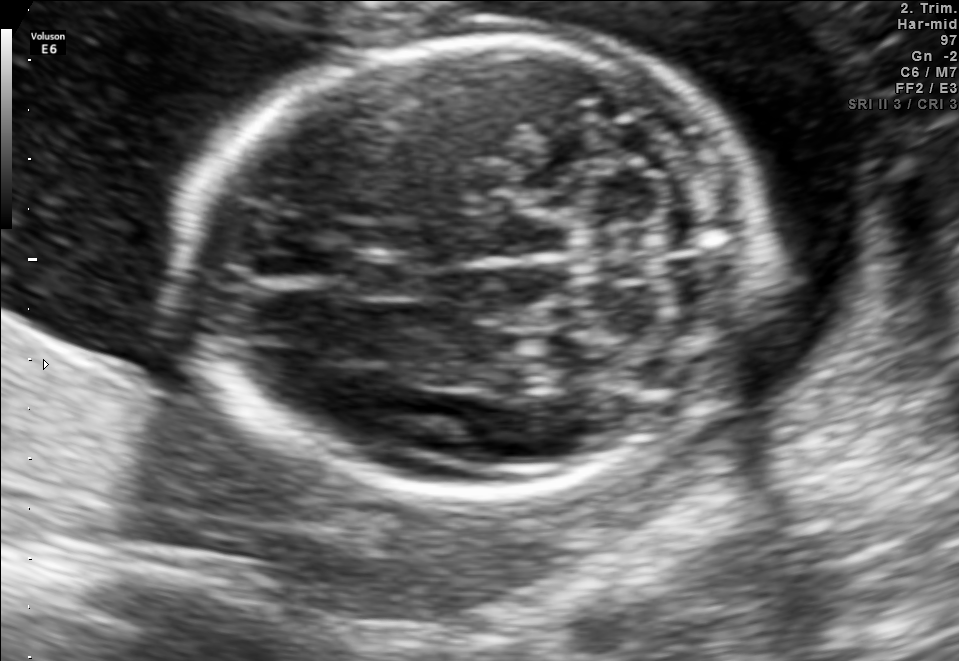
In this fetal brain, trans-cerebellum plane, give the bounding box of the fetal head.

[180,40,765,497]